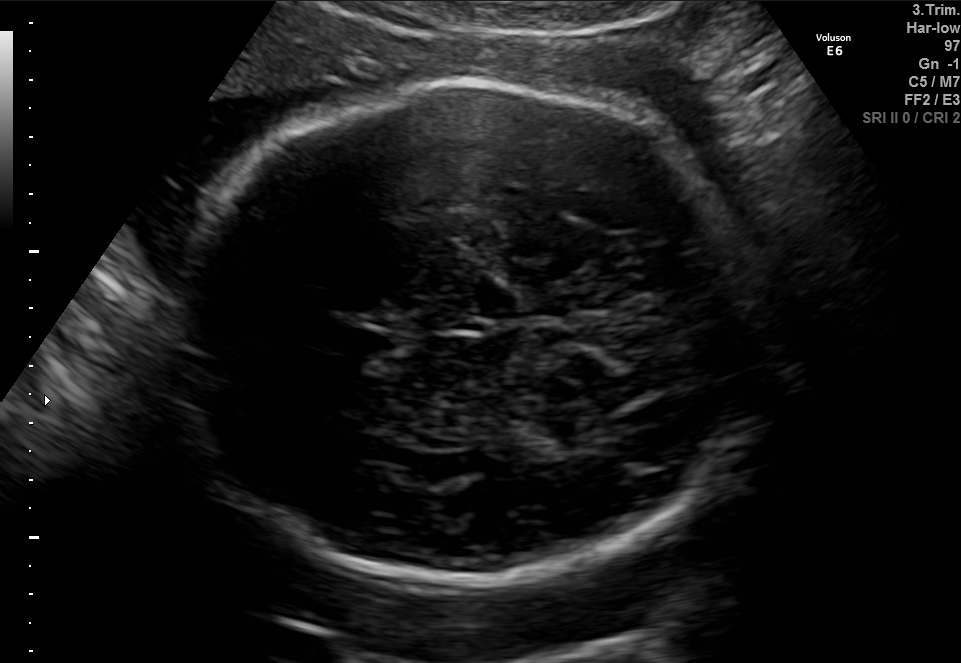
Fetal brain, trans-thalamic plane. Locate the fetal head and, if visible, the cavum septum pellucidum (CSP) and lateral ventricle (LV). Give bounding boxes as [x1,y1,x2,y2].

Head: [174,82,775,587]
CSP: [347,328,395,357]